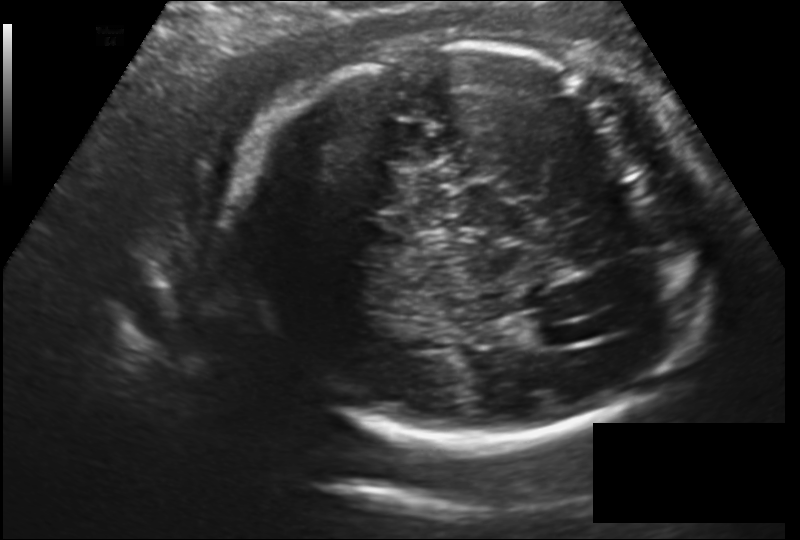
Measure the fetal head circumference shown in this ultrasound image. Image width: 142.0 mm.

Head circumference: 250.6 mm.